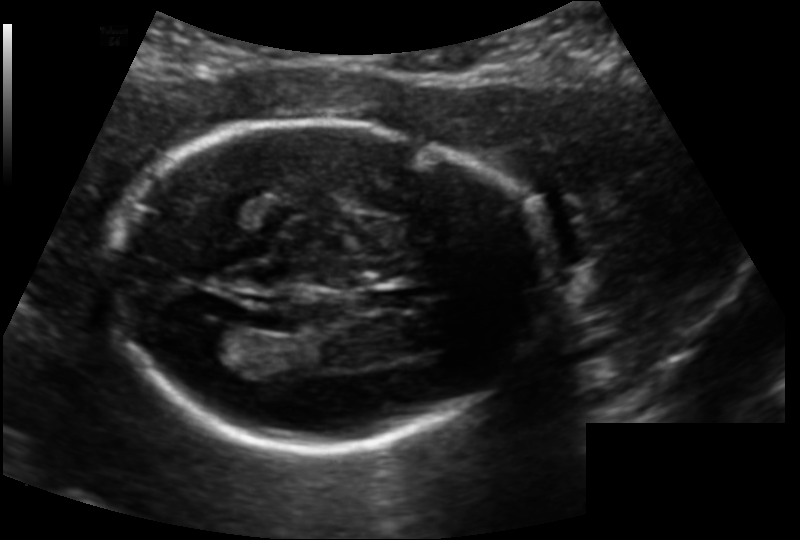
Fetal head ultrasound. Image width: 111.5 mm. Give [x1,y1,x2,y2] bounding boxes for each visible structure among: fetal head, CSP, LV.

Head: [108,120,545,449]
CSP: [367,289,418,310]
Lateral ventricle: [184,318,242,358]